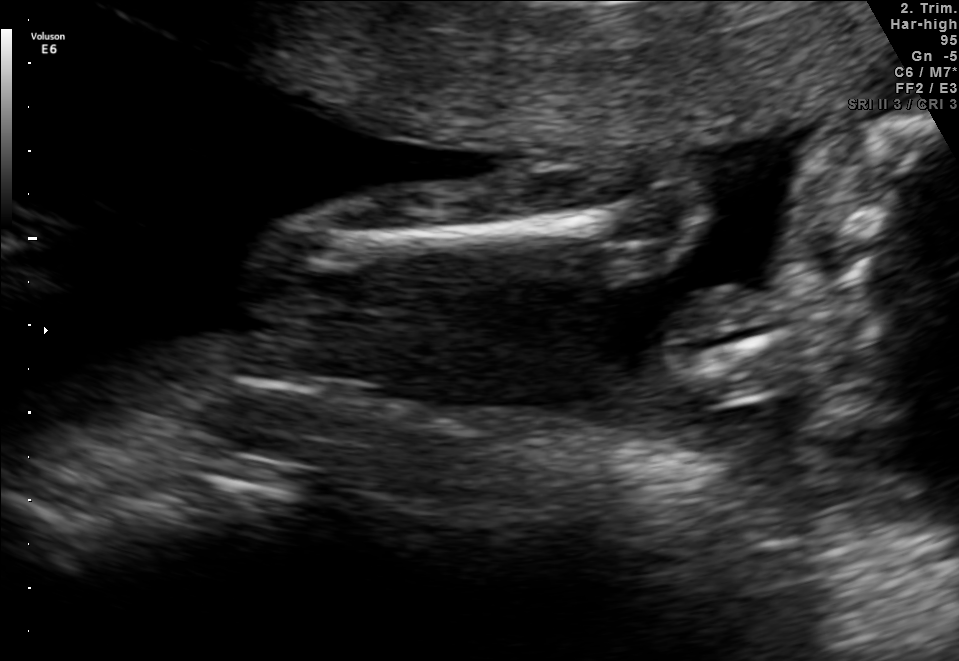
Which standard ultrasound plane is shown: fetal abdomen, fetal brain, fetal femur, fetal thorax, maternal cervix, or other? If it's fetal brain and one of the three standard brain planes (trans-thalamic, trans-cerebellum, trans-ventricular), name which.

Fetal femur